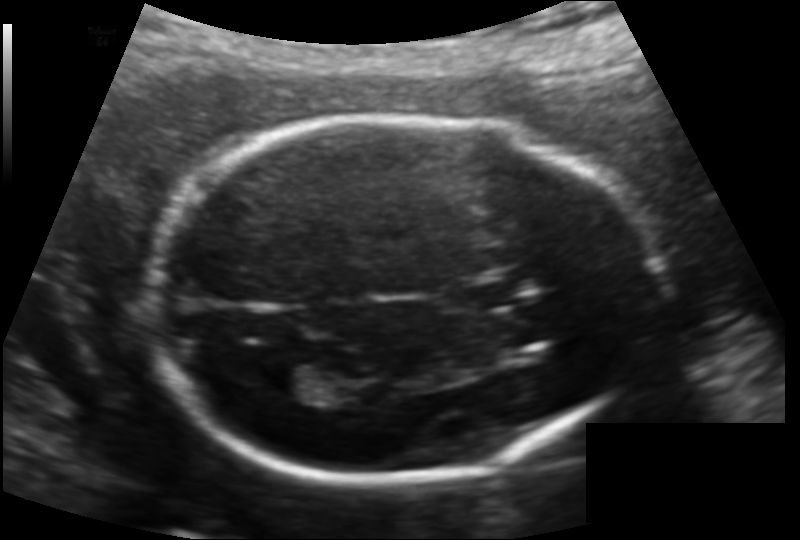
Measure the fetal head circumference shown in this ultrasound image. Image width: 105.6 mm.

Head circumference: 189.4 mm.